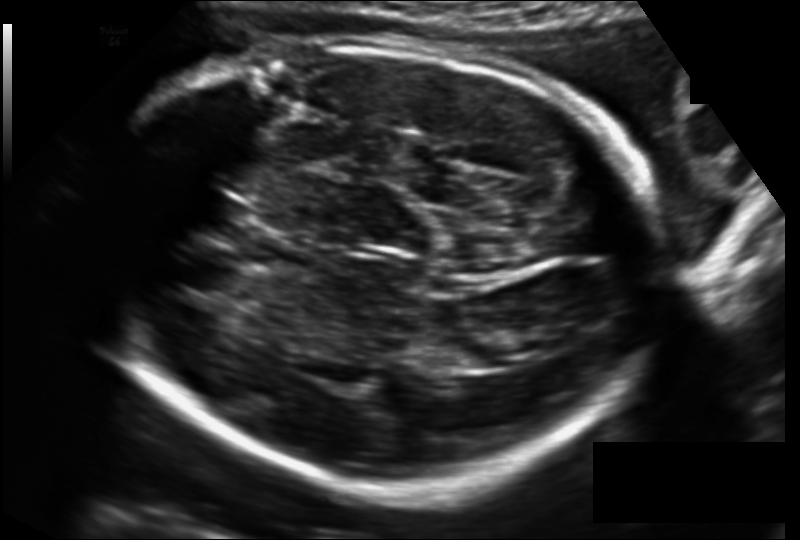
In this fetal head ultrasound, give the bounding box of the fetal head. Image width: 133.8 mm.

[98,40,660,489]